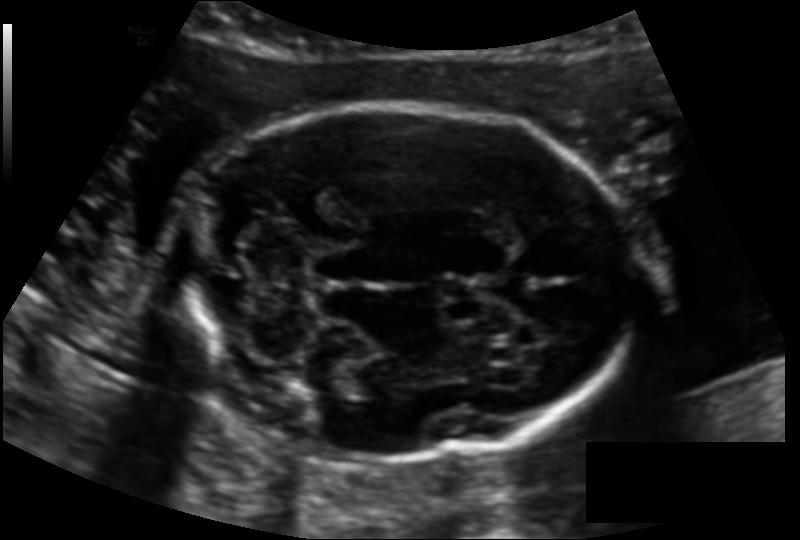
In this fetal head ultrasound, give the bounding box of the fetal head. Image width: 102.3 mm.

[176,105,637,457]